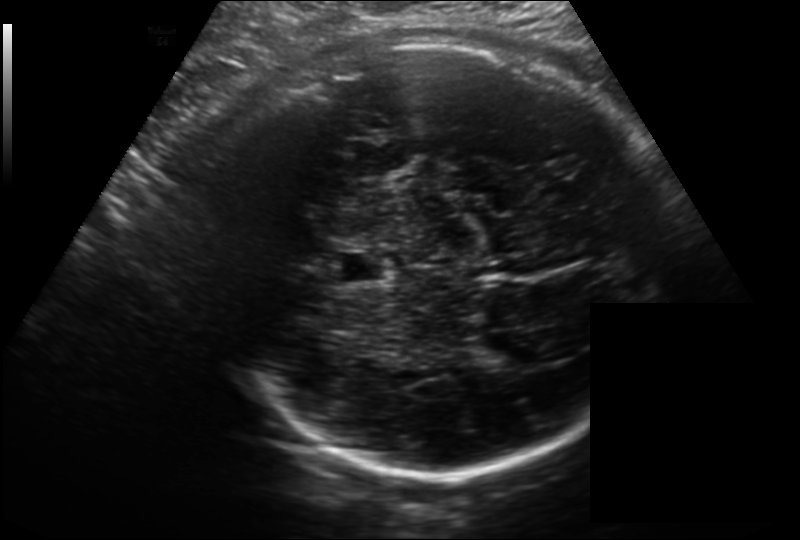
In this fetal head ultrasound, give the bounding box of the fetal head. Image width: 171.5 mm.

[210,38,668,473]